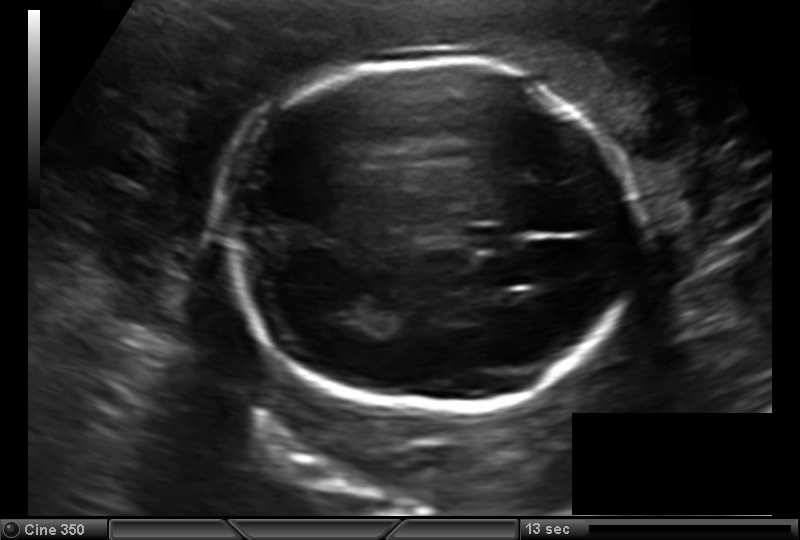
Fetal head ultrasound. Image width: 125.6 mm. Locate the lateral ventricle.

Lateral ventricle: [325,285,379,329]